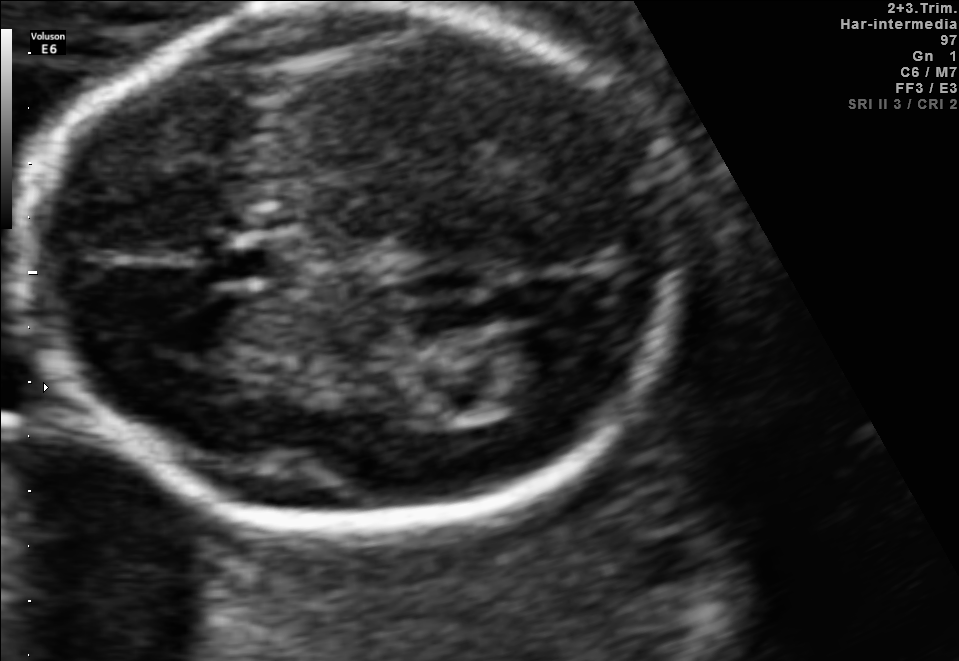
Fetal brain, trans-thalamic plane. Locate the cavum septum pellucidum.

CSP: [204,233,303,287]